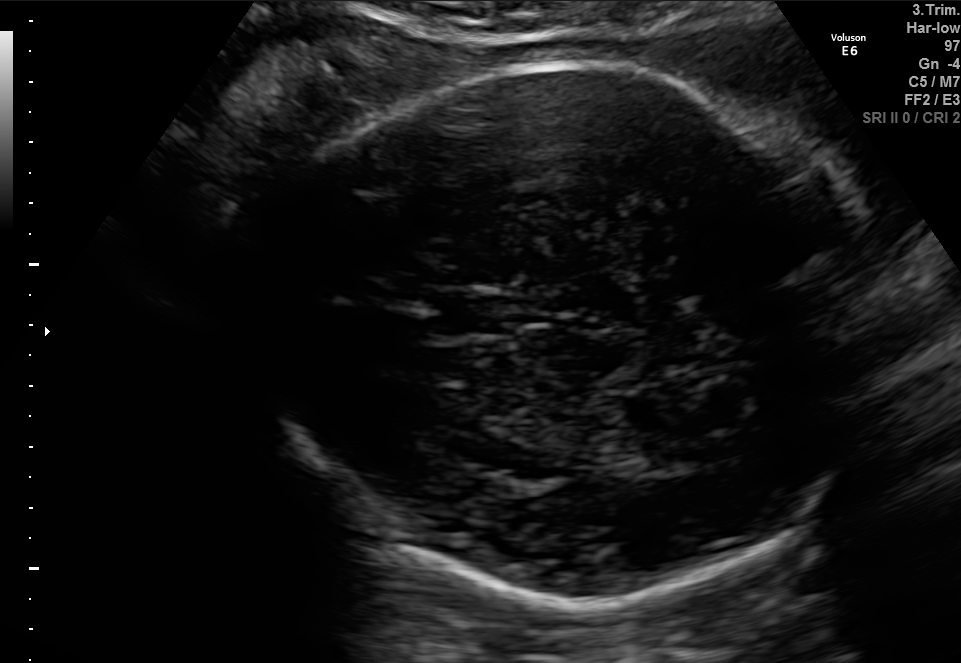
In this fetal brain, trans-thalamic plane, give the bounding box of the fetal head.

[244,60,882,605]